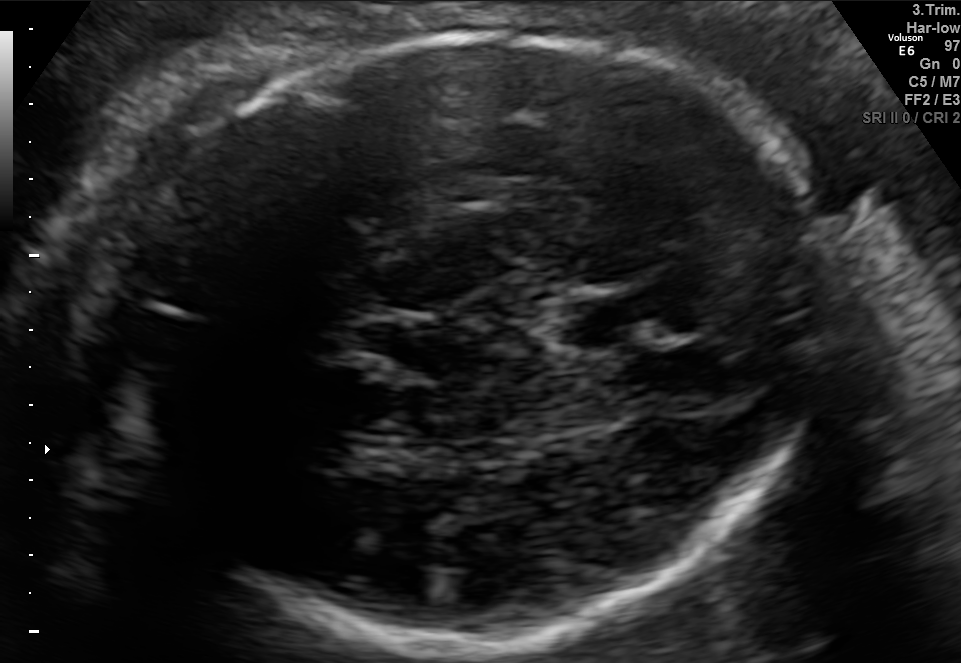
Which standard ultrasound plane is shown: fetal abdomen, fetal brain, fetal femur, fetal thorax, maternal cervix, or other? If it's fetal brain and one of the three standard brain planes (trans-thalamic, trans-cerebellum, trans-ventricular), name which.

Fetal brain (trans-thalamic plane)